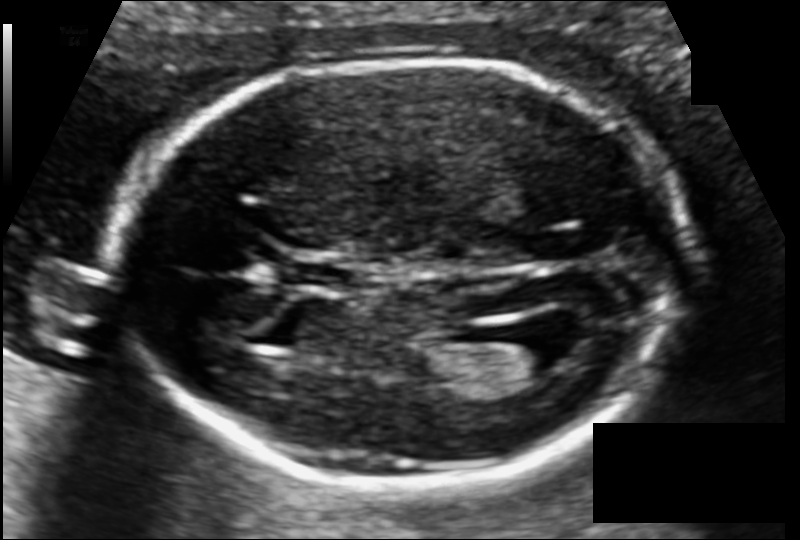
Fetal head ultrasound. Image width: 82.9 mm. Locate the fetal head and, if visible, the cavum septum pellucidum (CSP) and lateral ventricle (LV). Give bounding boxes as [x1,y1,x2,y2].

Head: [115,60,683,484]
CSP: [288,262,347,287]
Lateral ventricle: [493,311,590,388]